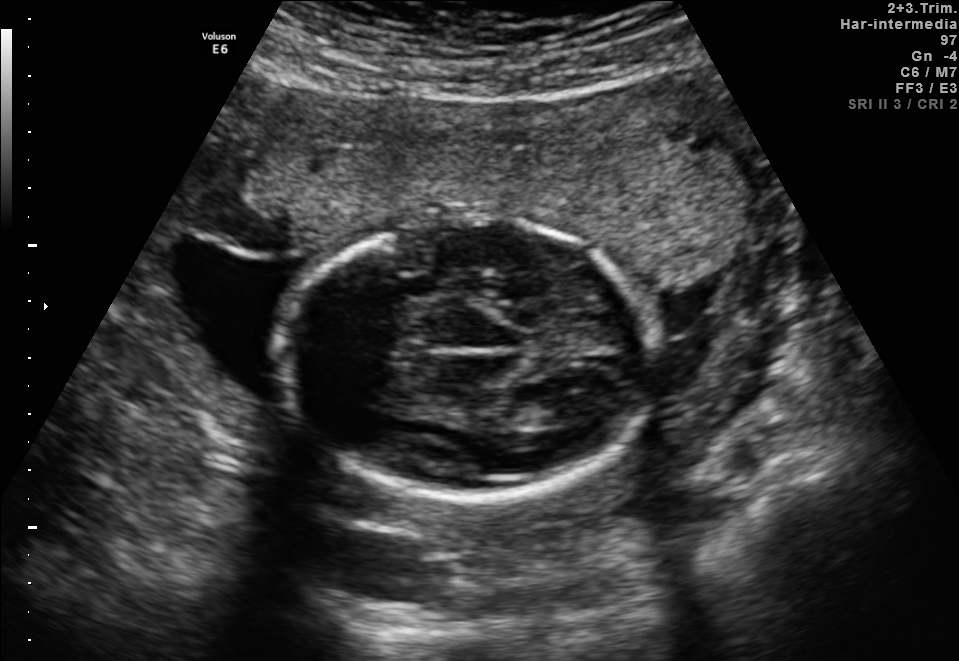
In this fetal brain, trans-thalamic plane, give the bounding box of the fetal head.

[274,216,657,499]